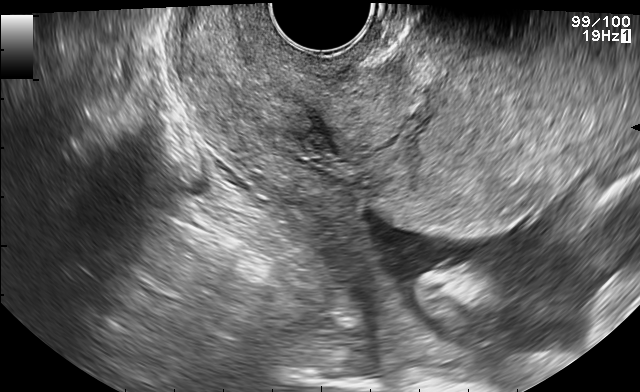
Identify the standard plane in this ultrasound image: fetal abdomen, fetal brain, fetal femur, fetal thorax, maternal cervix, or other. If it's fetal brain and one of the three standard brain planes (trans-thalamic, trans-cerebellum, trans-ventricular), name which.

Maternal cervix